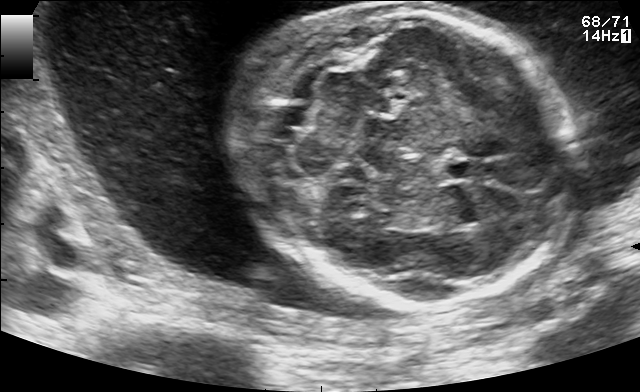
In this fetal brain, trans-cerebellum plane, give bounding boxes for the head outline, cavum septum pellucidum (CSP), and lateral ventricle (LV), where visible.

Head: [238,2,579,305]